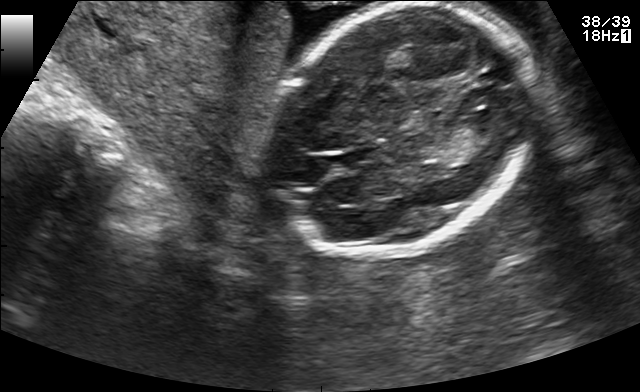
In this fetal brain, trans-thalamic plane, give the bounding box of the fetal head.

[272,4,532,255]